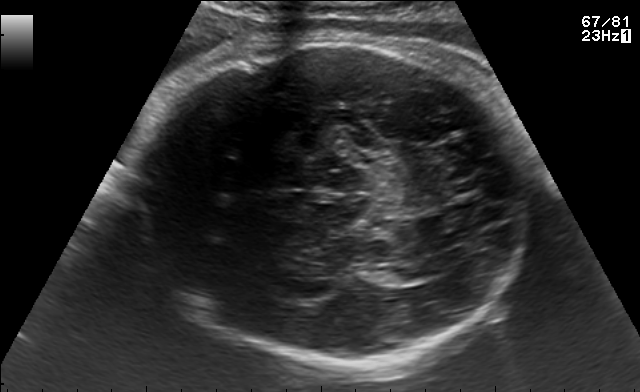
In this fetal brain, trans-thalamic plane, give the bounding box of the fetal head.

[129,37,531,369]